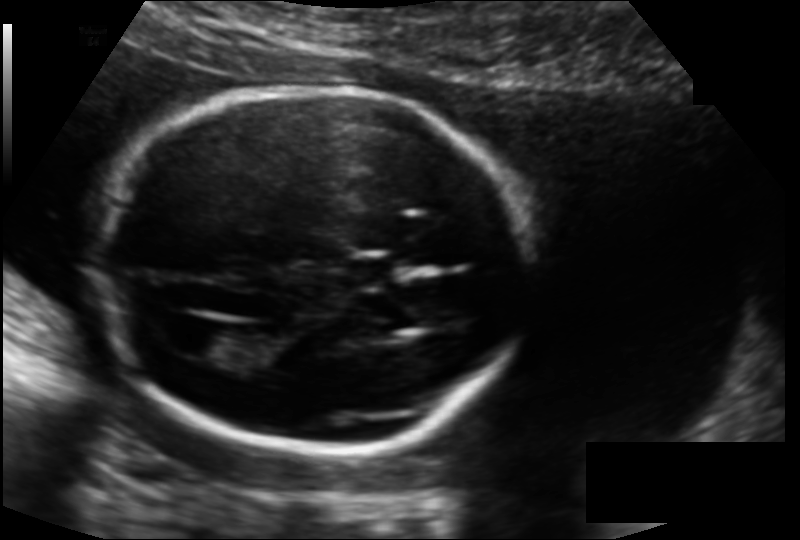
Fetal head ultrasound. Image width: 107.7 mm. Locate the cavum septum pellucidum.

CSP: [345,255,400,287]